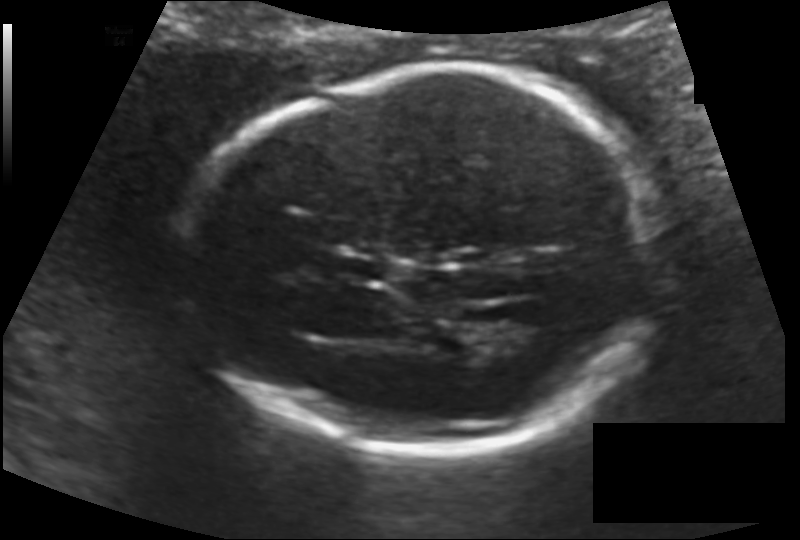
Fetal head ultrasound. Image width: 102.3 mm. Where is the fetal head?

Head bounding box: [189,67,661,453]